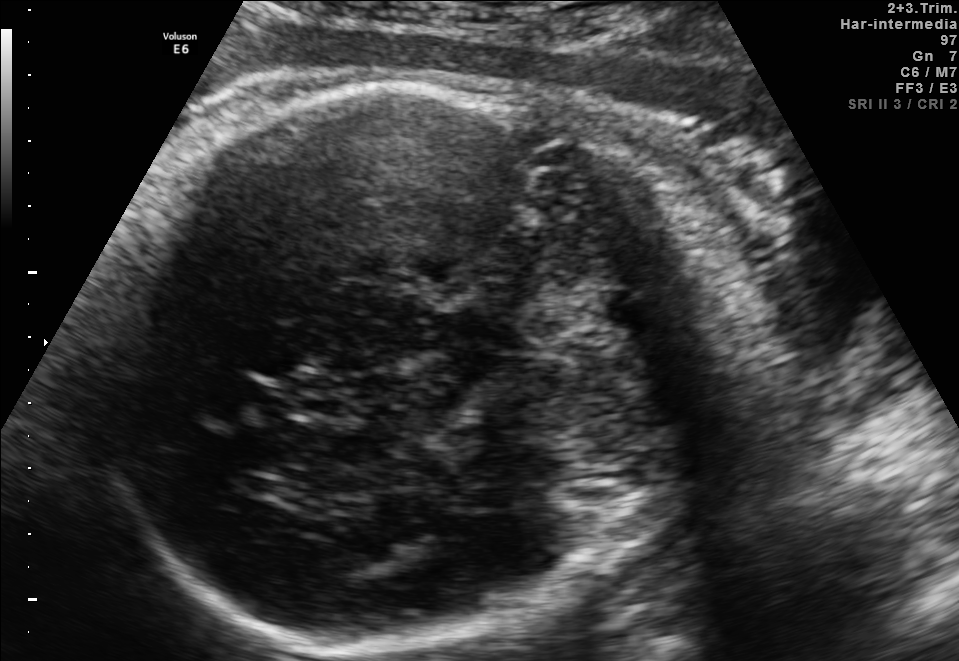
In this fetal brain, trans-thalamic plane, give bounding boxes for the head outline, cavum septum pellucidum (CSP), and lateral ventricle (LV), where visible.

Head: [86,75,759,636]